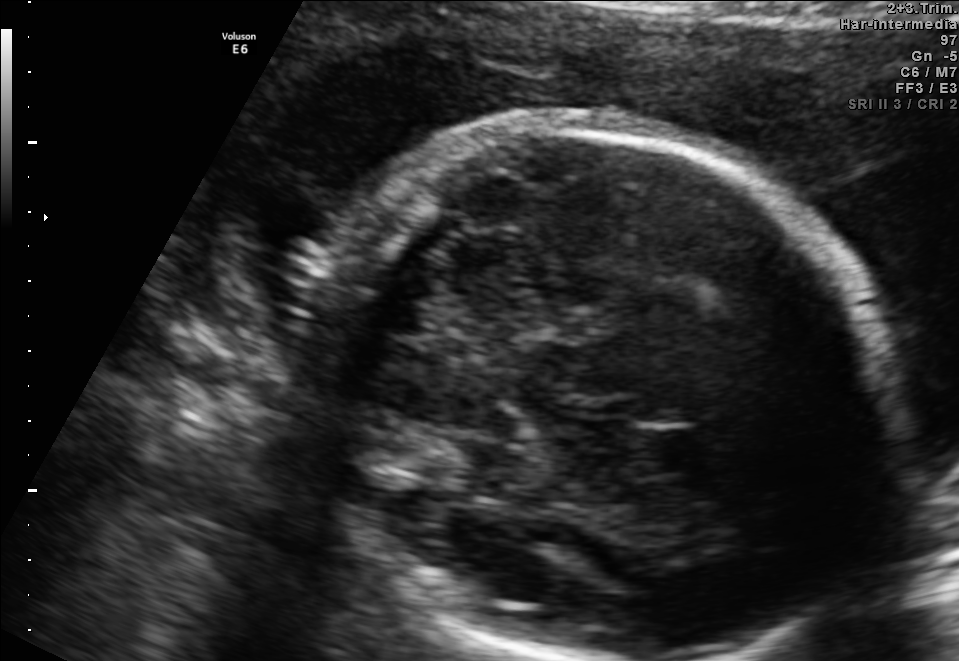
Fetal brain, trans-thalamic plane. Where is the cavum septum pellucidum?

CSP bounding box: [641,427,712,473]